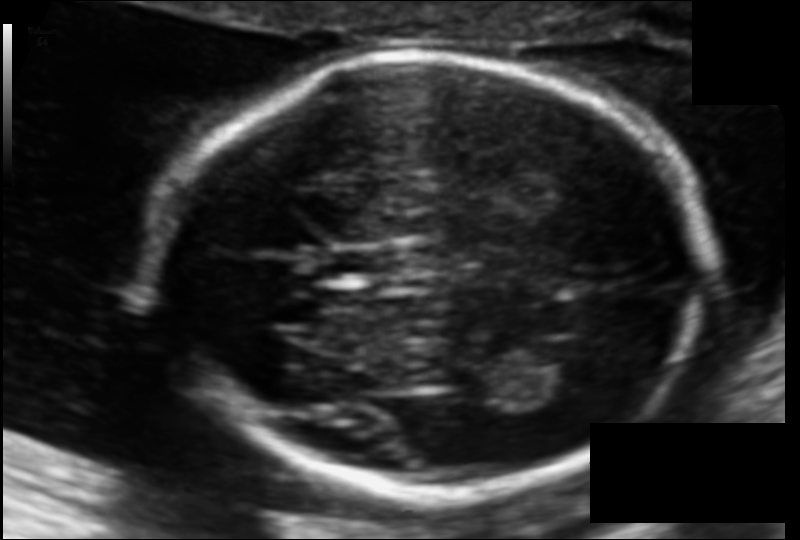
From this fetal ultrasound, estimate the head circumference (image width 86.8 mm).

Head circumference: 174.8 mm.